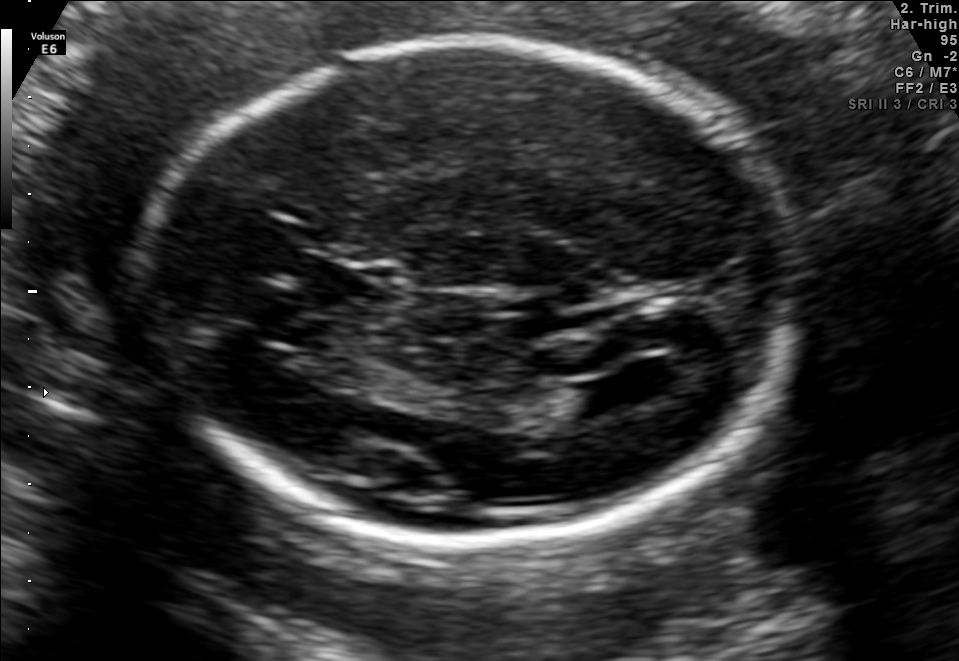
Fetal brain, trans-ventricular plane. Locate the fetal head.

Head: [123,34,808,549]